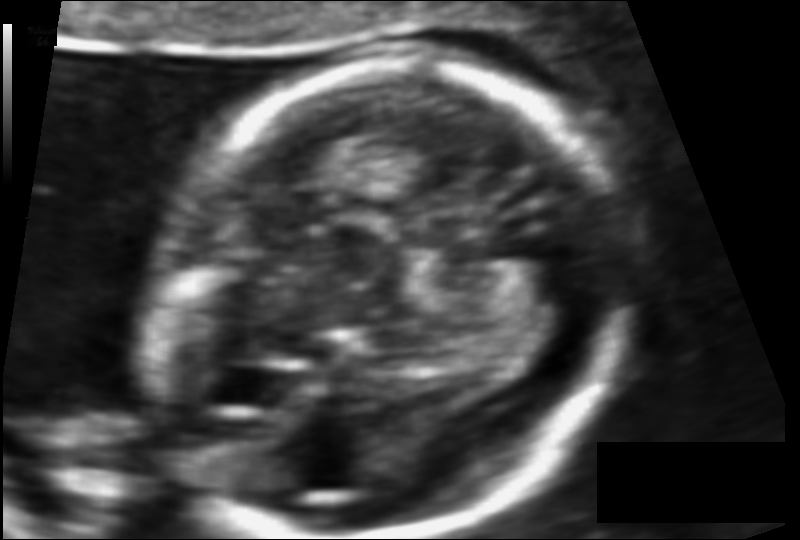
What is the fetal head circumference? Image width is 66.0 mm.

130.5 mm